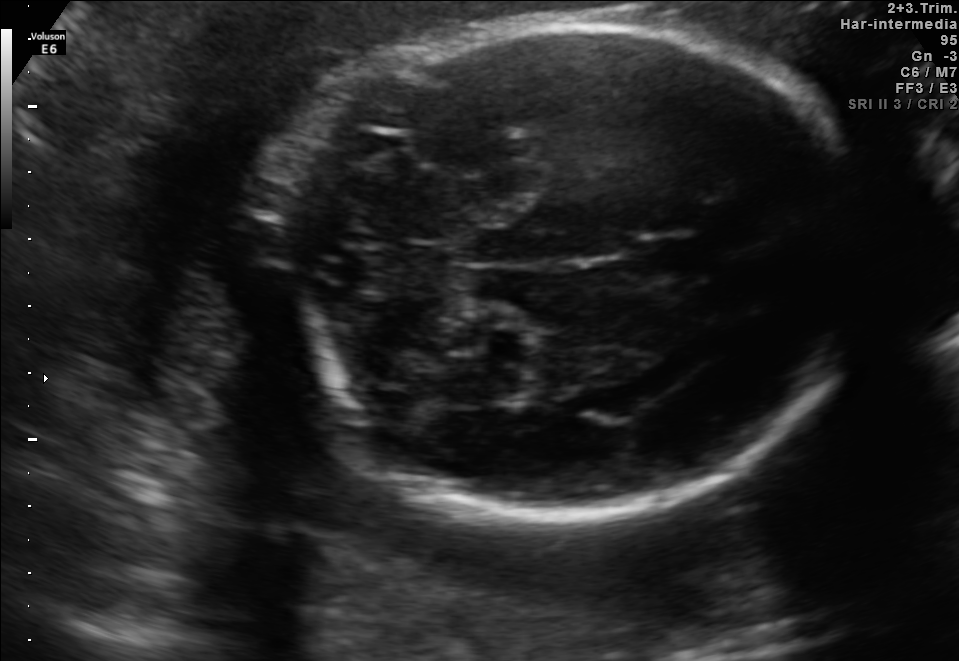
Fetal brain, trans-cerebellum plane. Locate the fetal head.

Head: [252,23,867,522]